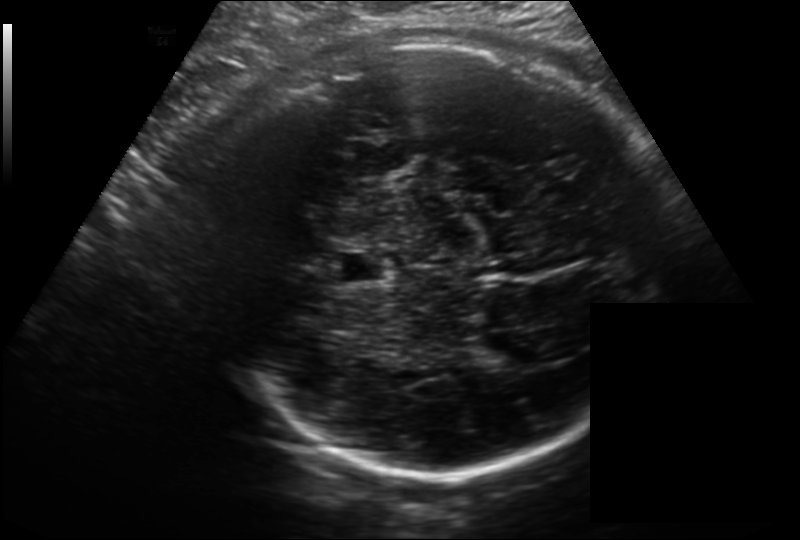
Estimate the fetal head circumference from this 2D ultrasound.

Head circumference: 312.8 mm (image width 171.5 mm).